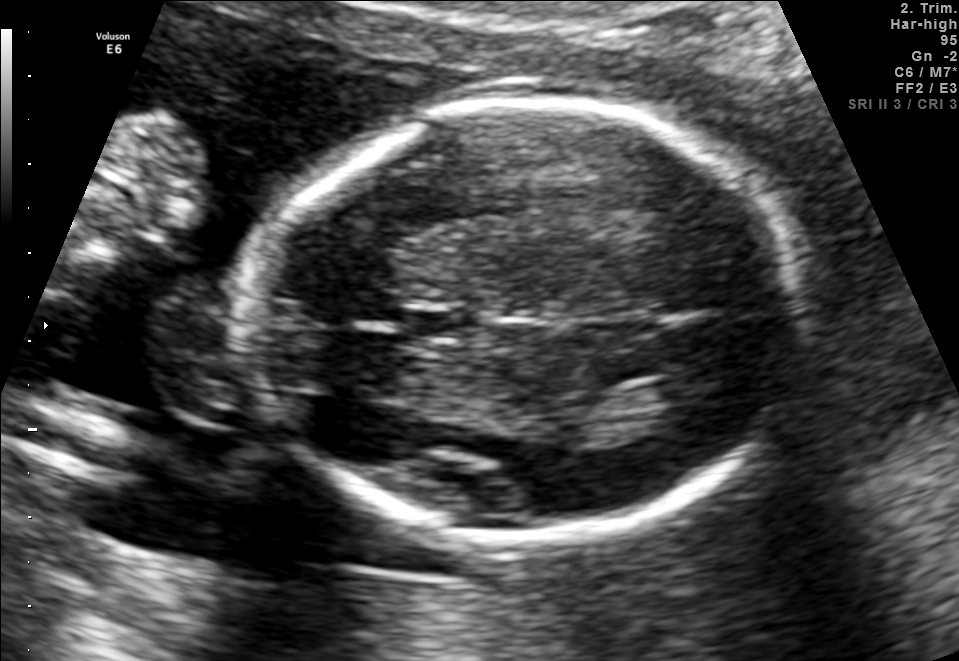
Fetal brain, trans-thalamic plane. Where is the fetal head?

Head bounding box: [242,105,797,542]